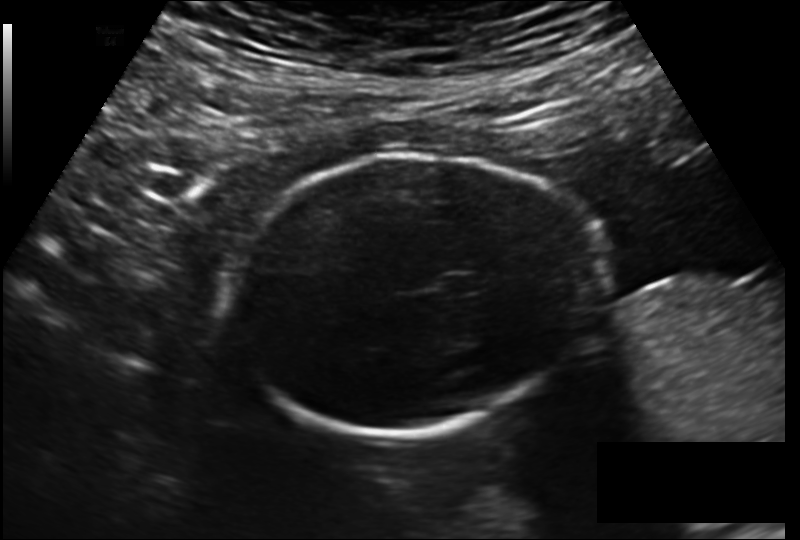
Fetal head ultrasound. Image width: 142.1 mm. Locate the fetal head and, if visible, the cavum septum pellucidum (CSP) and lateral ventricle (LV). Give bounding boxes as [x1,y1,x2,y2].

Head: [237,151,596,438]
CSP: [441,272,478,295]